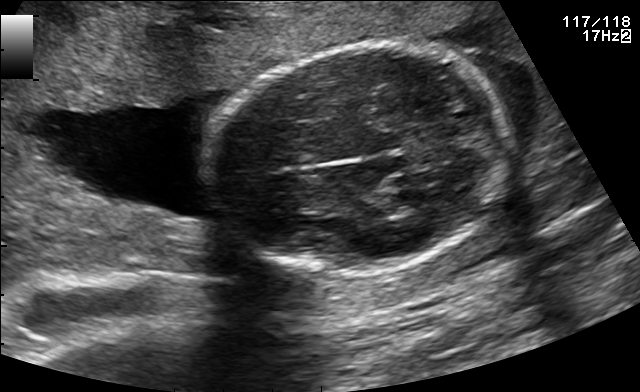
Which standard ultrasound plane is shown: fetal abdomen, fetal brain, fetal femur, fetal thorax, maternal cervix, or other? If it's fetal brain and one of the three standard brain planes (trans-thalamic, trans-cerebellum, trans-ventricular), name which.

Fetal brain (trans-thalamic plane)